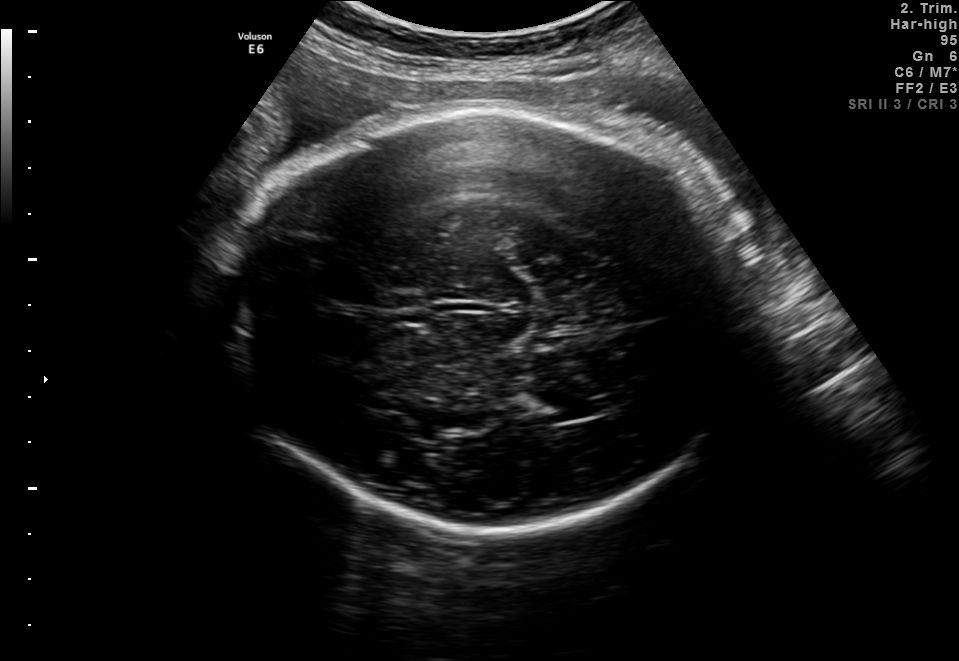
This is a 2D ultrasound frame. Does it show fetal abdomen, fetal brain, fetal femur, fetal thorax, maternal cervix, or other? If it's fetal brain and one of the three standard brain planes (trans-thalamic, trans-cerebellum, trans-ventricular), name which.

Fetal brain (trans-thalamic plane)